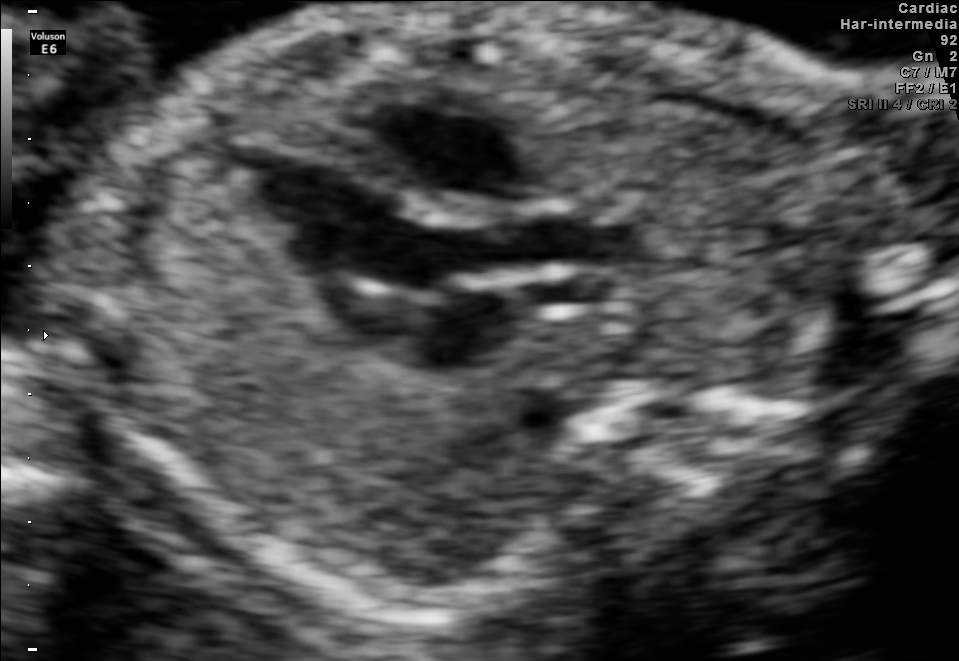
Classify this ultrasound image as one of these — fetal abdomen, fetal brain, fetal femur, fetal thorax, maternal cervix, or other. If it's fetal brain and one of the three standard brain planes (trans-thalamic, trans-cerebellum, trans-ventricular), name which.

Other